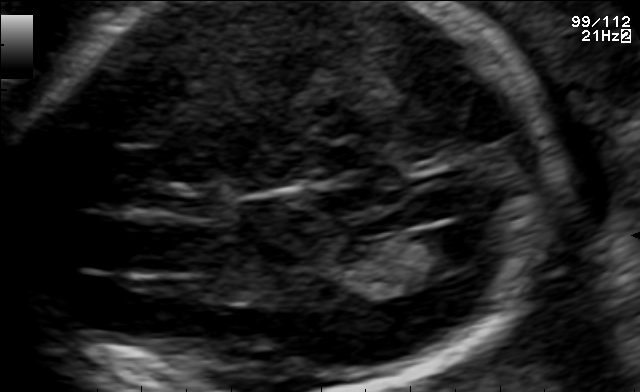
Fetal brain, trans-ventricular plane. Locate the cavum septum pellucidum.

CSP: [177,188,221,216]